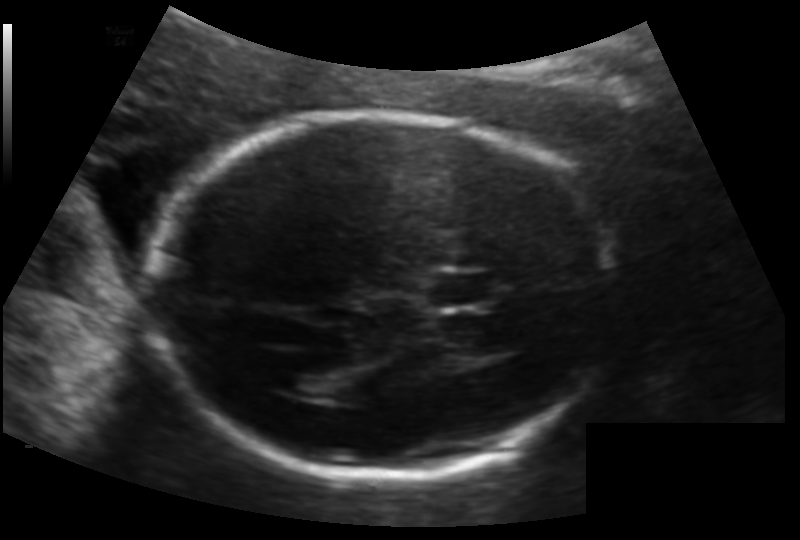
What is the fetal head circumference? Image width is 106.4 mm.

177.3 mm